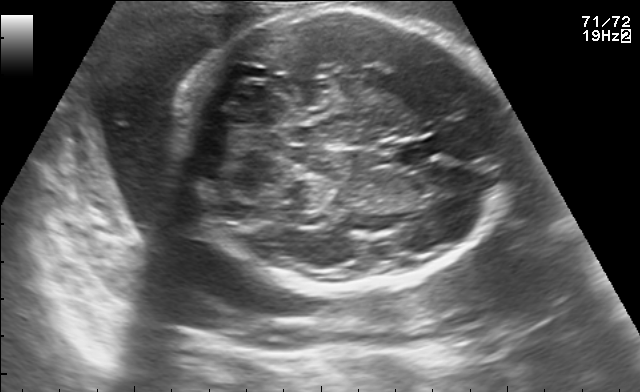
In this fetal brain, trans-cerebellum plane, give the bounding box of the fetal head.

[183,9,511,292]